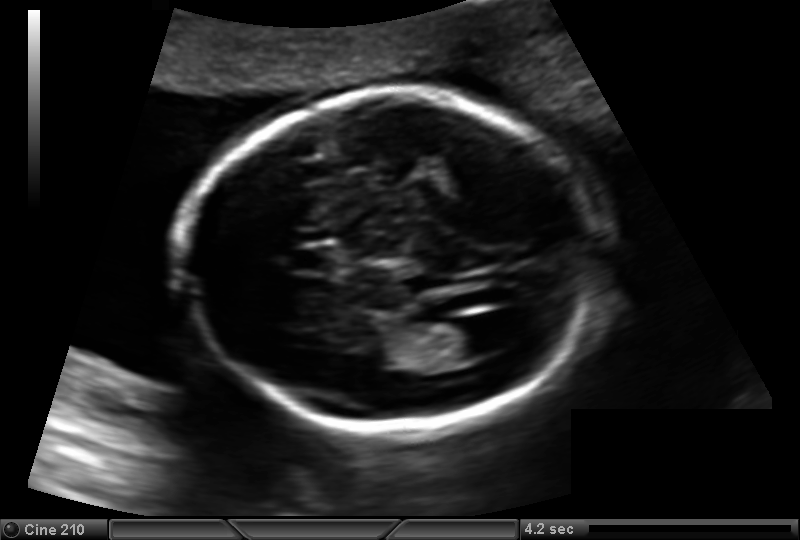
Fetal head ultrasound. Image width: 109.7 mm. Where is the lateral ventricle?

Lateral ventricle bounding box: [426,314,504,366]